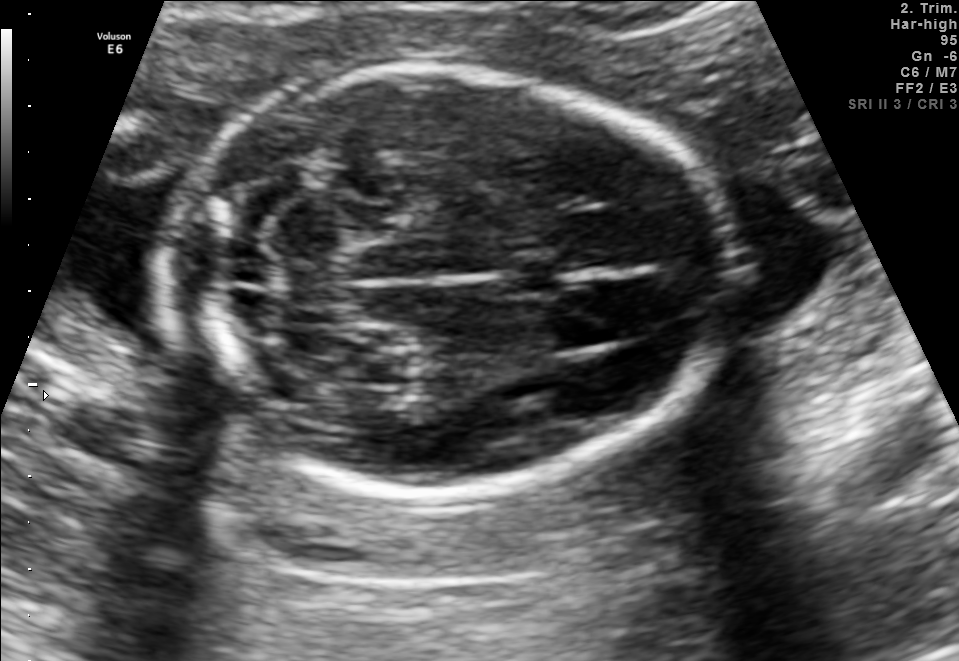
Fetal brain, trans-cerebellum plane. Where is the fetal head?

Head bounding box: [166,62,725,495]